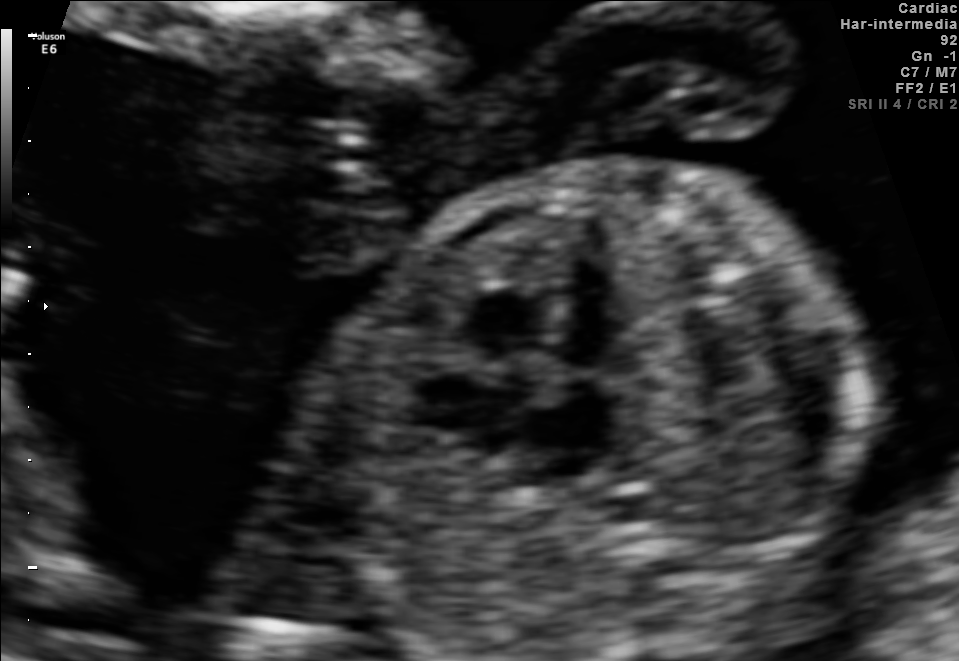
Which standard ultrasound plane is shown: fetal abdomen, fetal brain, fetal femur, fetal thorax, maternal cervix, or other? If it's fetal brain and one of the three standard brain planes (trans-thalamic, trans-cerebellum, trans-ventricular), name which.

Fetal thorax